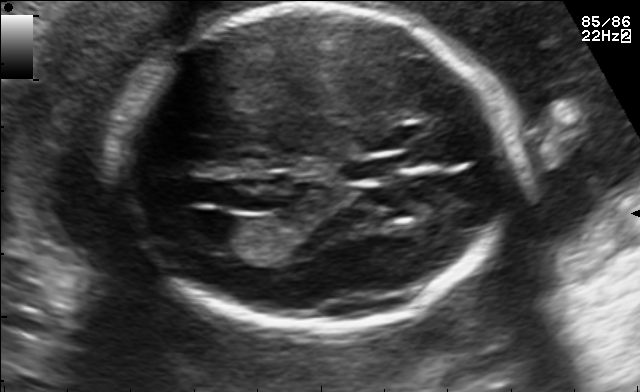
In this fetal brain, trans-ventricular plane, give the bounding box of the cavum septum pellucidum.

[338,149,420,186]